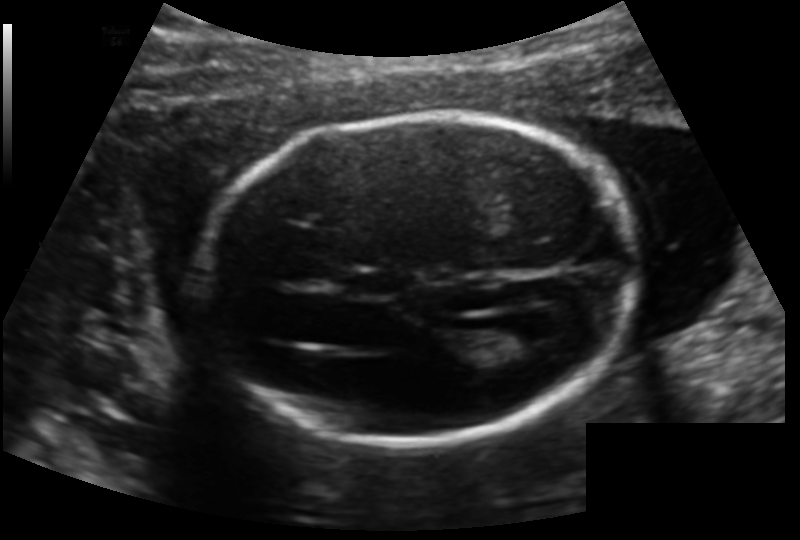
Fetal head ultrasound. Image width: 112.1 mm. Locate the lateral ventricle.

Lateral ventricle: [485,320,551,362]